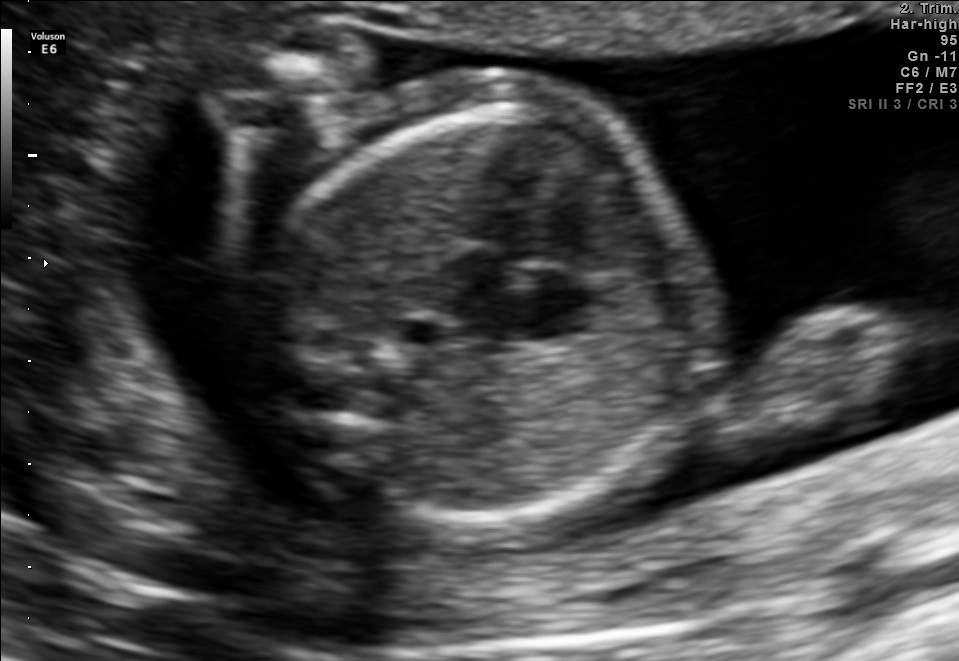
Classify this ultrasound image as one of these — fetal abdomen, fetal brain, fetal femur, fetal thorax, maternal cervix, or other. If it's fetal brain and one of the three standard brain planes (trans-thalamic, trans-cerebellum, trans-ventricular), name which.

Fetal thorax